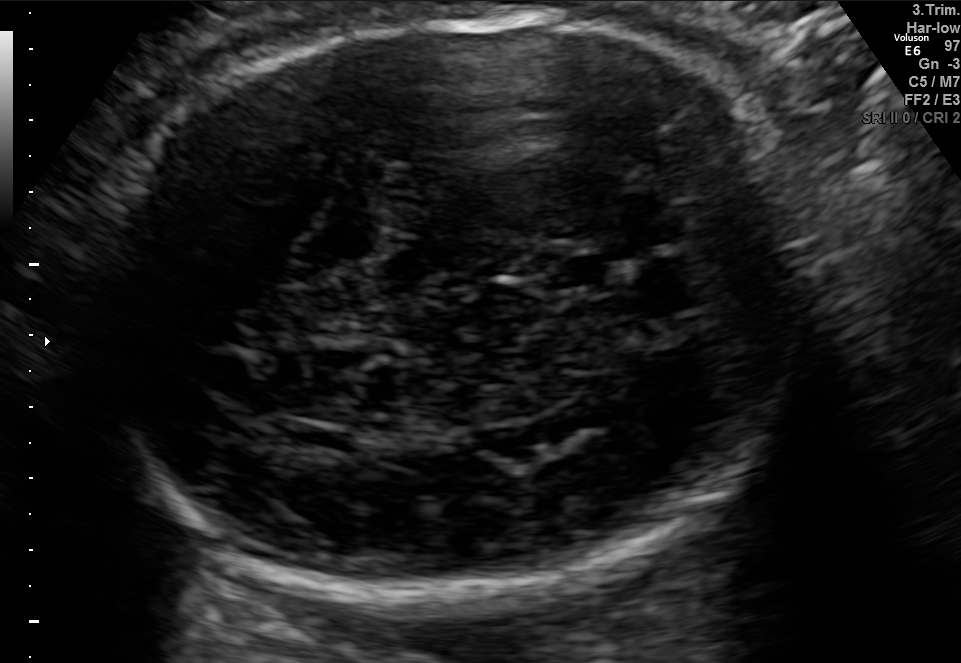
Fetal brain, trans-thalamic plane. Locate the cavum septum pellucidum.

CSP: [547,253,607,291]